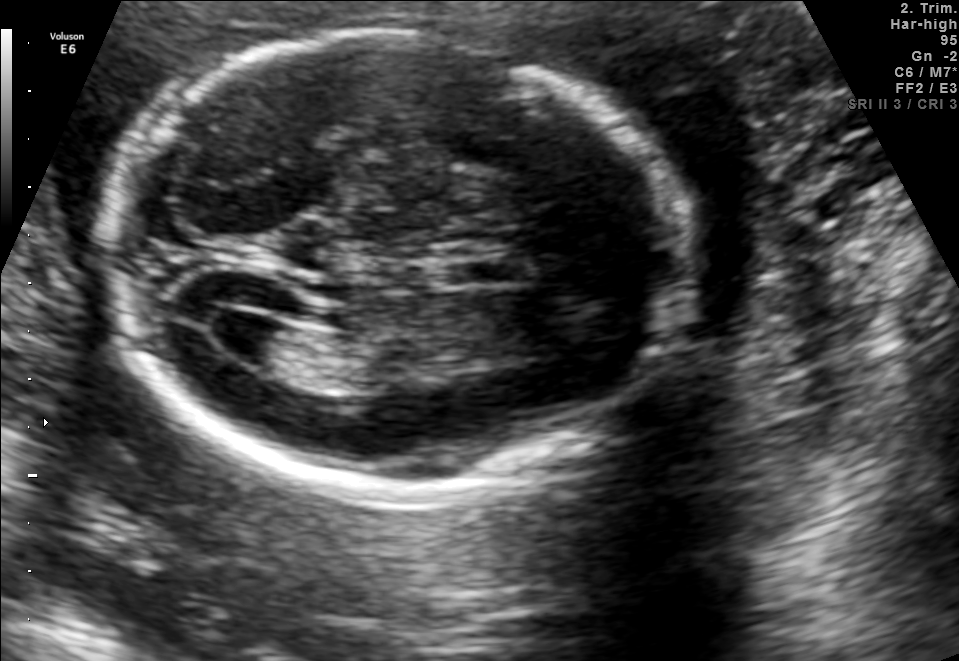
In this fetal brain, trans-ventricular plane, give bounding boxes for the head outline, cavum septum pellucidum (CSP), and lateral ventricle (LV), where visible.

Head: [92,28,701,503]
CSP: [439,256,537,284]
Lateral ventricle: [189,287,286,369]